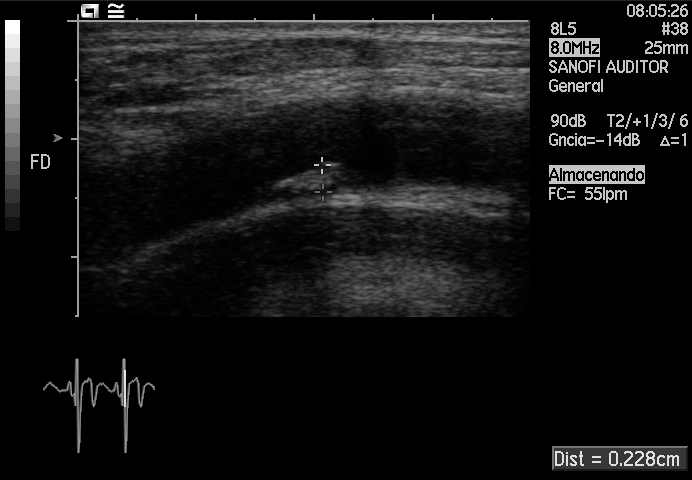
Which standard ultrasound plane is shown: fetal abdomen, fetal brain, fetal femur, fetal thorax, maternal cervix, or other? If it's fetal brain and one of the three standard brain planes (trans-thalamic, trans-cerebellum, trans-ventricular), name which.

Other